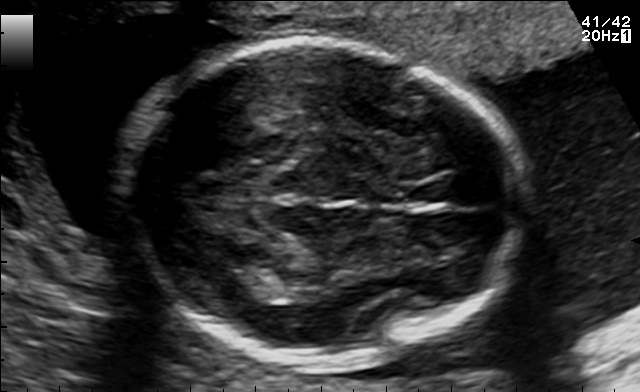
In this fetal brain, trans-thalamic plane, give bounding boxes for the head outline, cavum septum pellucidum (CSP), and lateral ventricle (LV), where visible.

Head: [119,44,524,362]